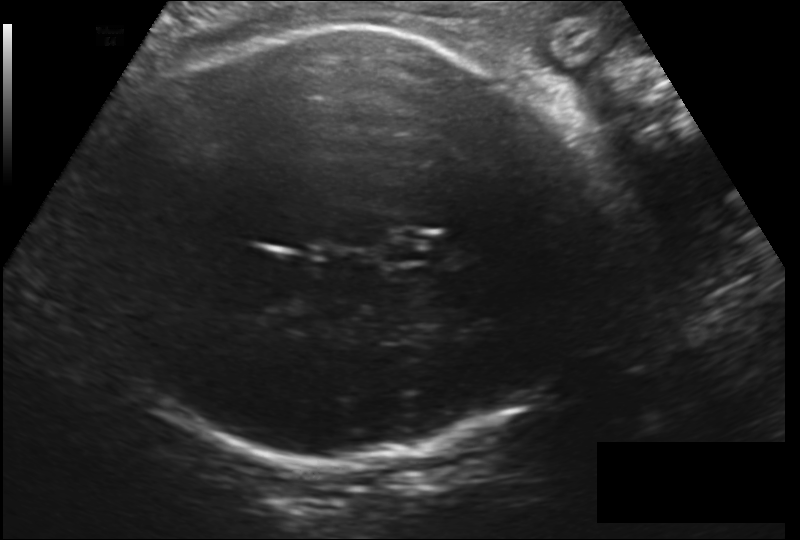
Measure the fetal head circumference shown in this ultrasound image. Image width: 169.8 mm.

Head circumference: 330.9 mm.